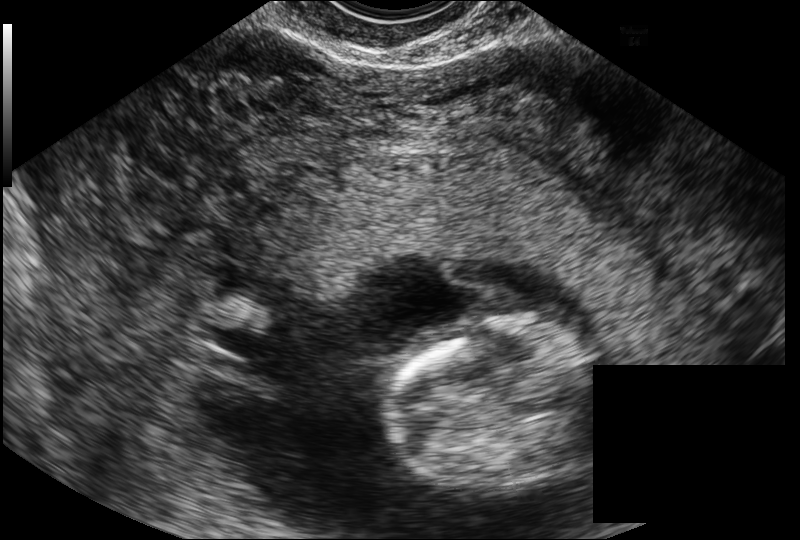
Fetal head ultrasound. Image width: 90.9 mm. Give [x1,y1,x2,y2] bounding boxes for each visible structure among: fetal head, CSP, LV.

Head: [384,319,593,489]